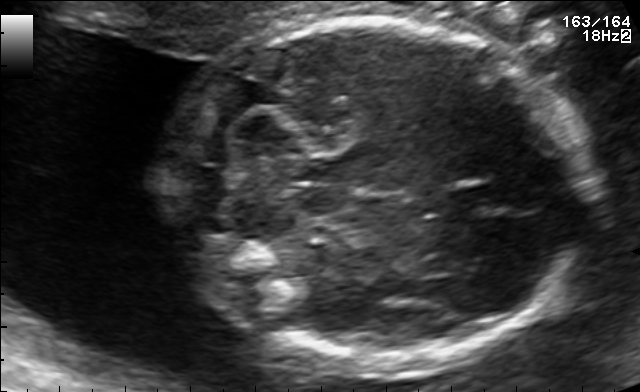
Fetal brain, trans-cerebellum plane. Locate the cavum septum pellucidum.

CSP: [444,179,503,221]